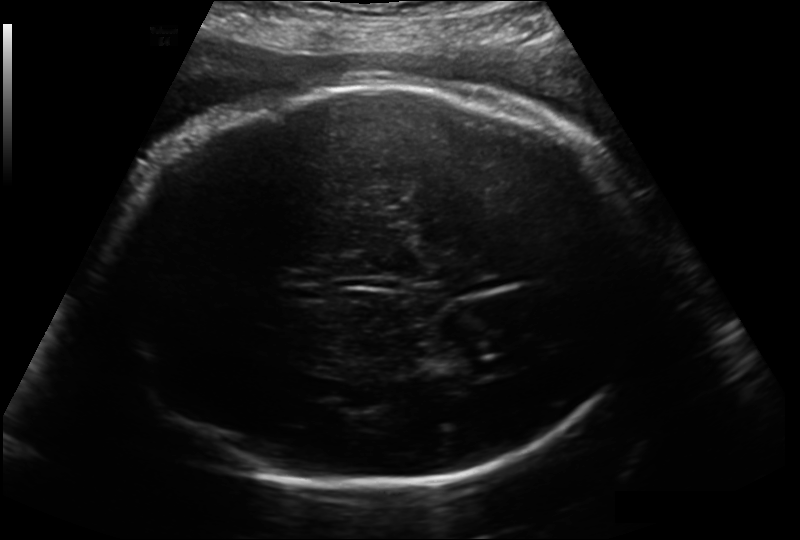
Fetal head ultrasound. Image width: 171.3 mm. Where is the fetal head?

Head bounding box: [101,83,647,489]